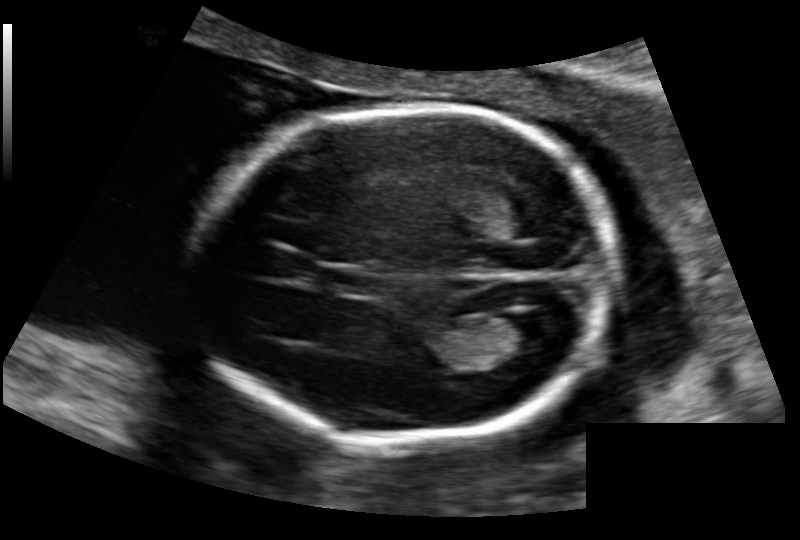
Fetal head ultrasound. Image width: 108.9 mm. Where is the cavum septum pellucidum?

CSP bounding box: [325,267,377,297]